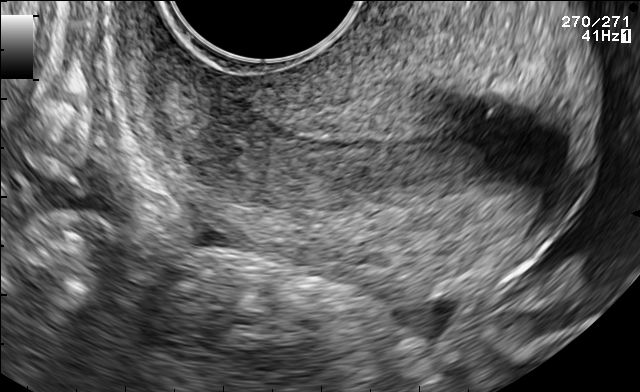
Identify the standard plane in this ultrasound image: fetal abdomen, fetal brain, fetal femur, fetal thorax, maternal cervix, or other. If it's fetal brain and one of the three standard brain planes (trans-thalamic, trans-cerebellum, trans-ventricular), name which.

Maternal cervix